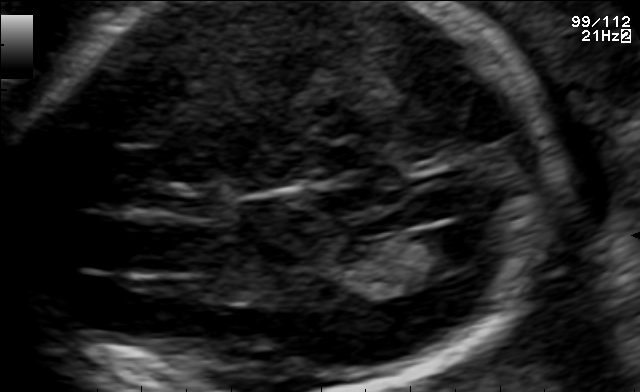
This is a 2D ultrasound frame. Does it show fetal abdomen, fetal brain, fetal femur, fetal thorax, maternal cervix, or other? If it's fetal brain and one of the three standard brain planes (trans-thalamic, trans-cerebellum, trans-ventricular), name which.

Fetal brain (trans-ventricular plane)